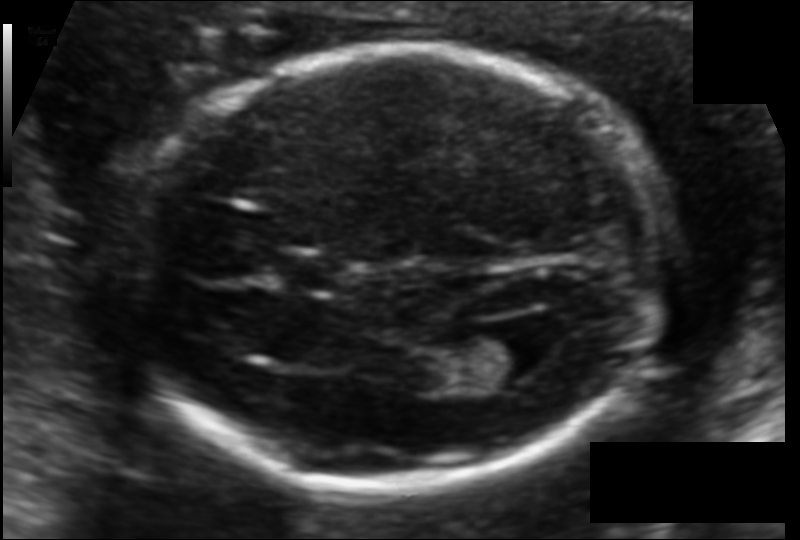
In this fetal head ultrasound, give bounding boxes for the head outline, cavum septum pellucidum (CSP), and lateral ventricle (LV), where visible. Image width: 86.5 mm.

Head: [134,50,667,490]
CSP: [276,253,341,292]
Lateral ventricle: [467,320,558,395]